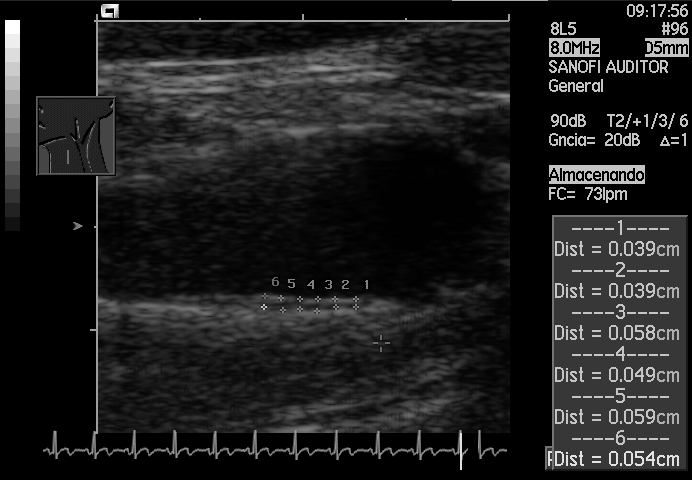
Which standard ultrasound plane is shown: fetal abdomen, fetal brain, fetal femur, fetal thorax, maternal cervix, or other? If it's fetal brain and one of the three standard brain planes (trans-thalamic, trans-cerebellum, trans-ventricular), name which.

Other